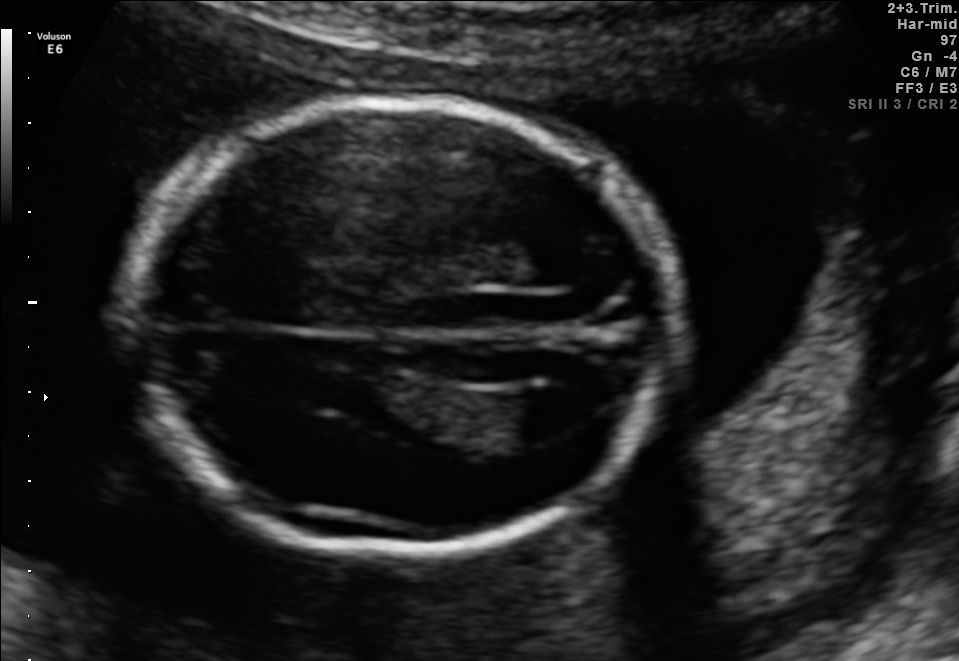
Identify the standard plane in this ultrasound image: fetal abdomen, fetal brain, fetal femur, fetal thorax, maternal cervix, or other. If it's fetal brain and one of the three standard brain planes (trans-thalamic, trans-cerebellum, trans-ventricular), name which.

Fetal brain (trans-ventricular plane)